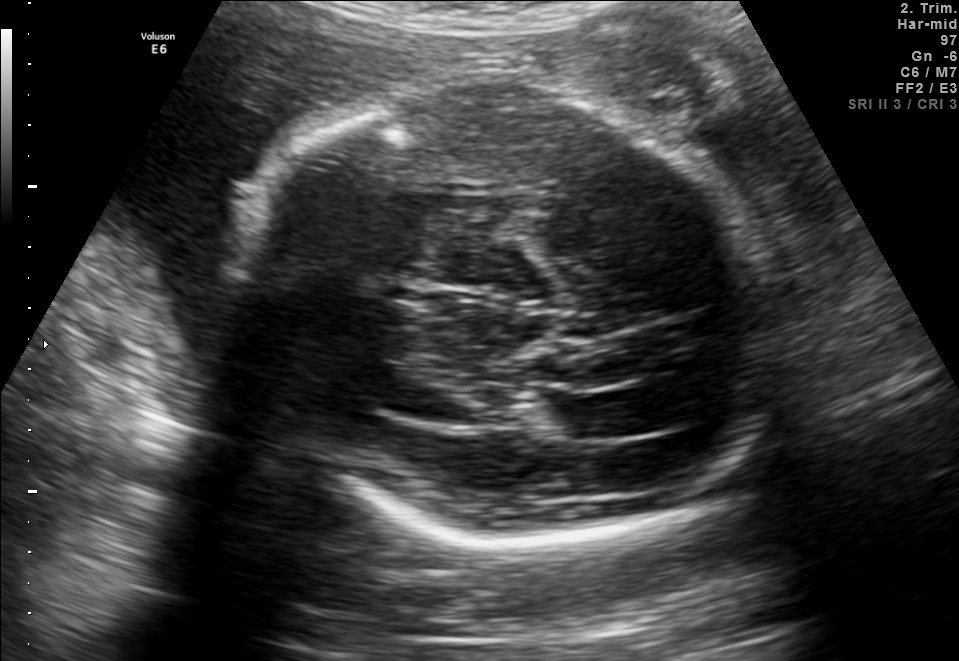
Classify this ultrasound image as one of these — fetal abdomen, fetal brain, fetal femur, fetal thorax, maternal cervix, or other. If it's fetal brain and one of the three standard brain planes (trans-thalamic, trans-cerebellum, trans-ventricular), name which.

Fetal brain (trans-thalamic plane)